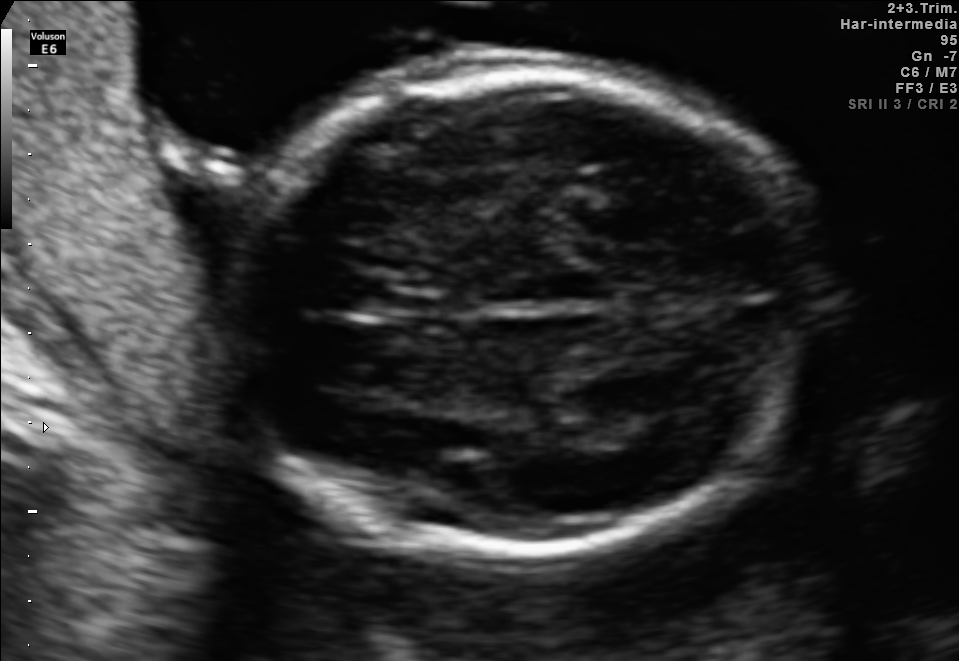
In this fetal brain, trans-thalamic plane, give the bounding box of the fetal head.

[209,74,800,555]